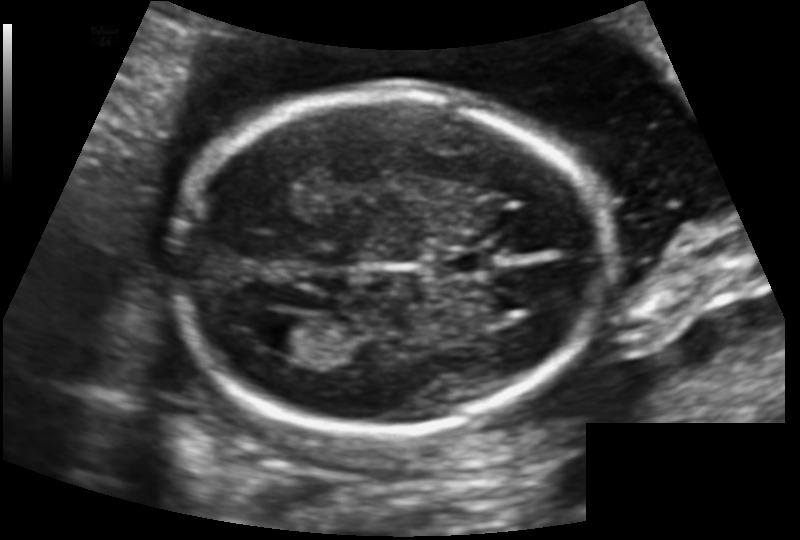
In this fetal head ultrasound, give the bounding box of the cavum septum pellucidum. Image width: 103.5 mm.

[432,248,494,277]